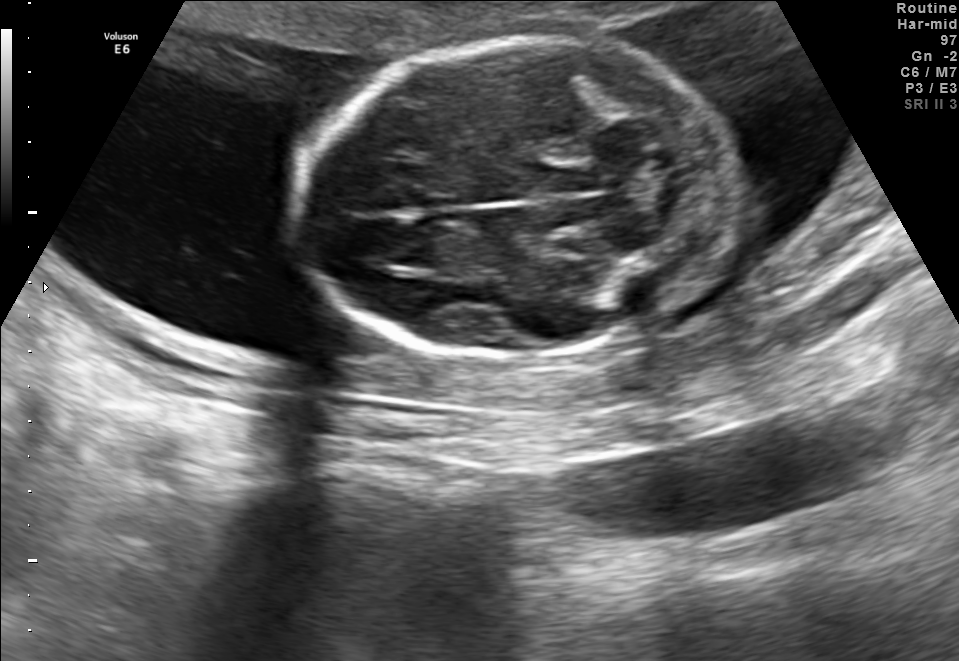
In this fetal brain, trans-thalamic plane, give bounding boxes for the head outline, cavum septum pellucidum (CSP), and lateral ventricle (LV), where visible.

Head: [291,36,738,363]